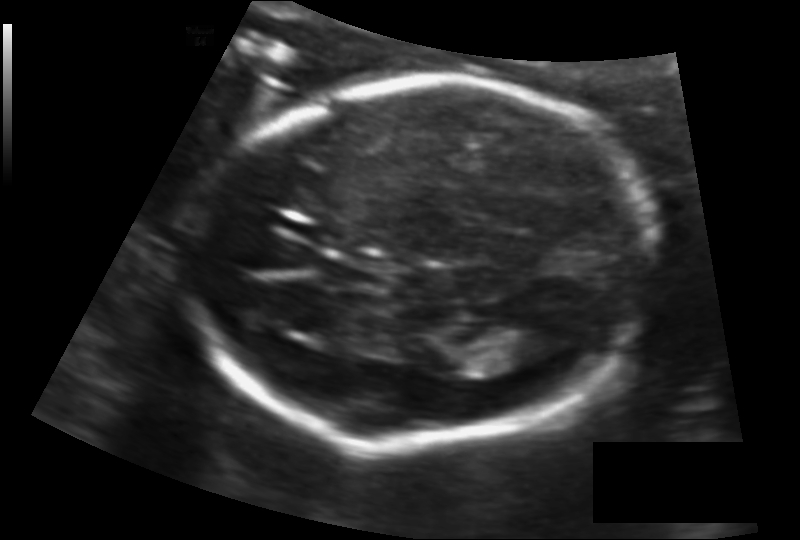
Estimate the fetal head circumference from this 2D ultrasound.

Head circumference: 168.5 mm (image width 100.0 mm).